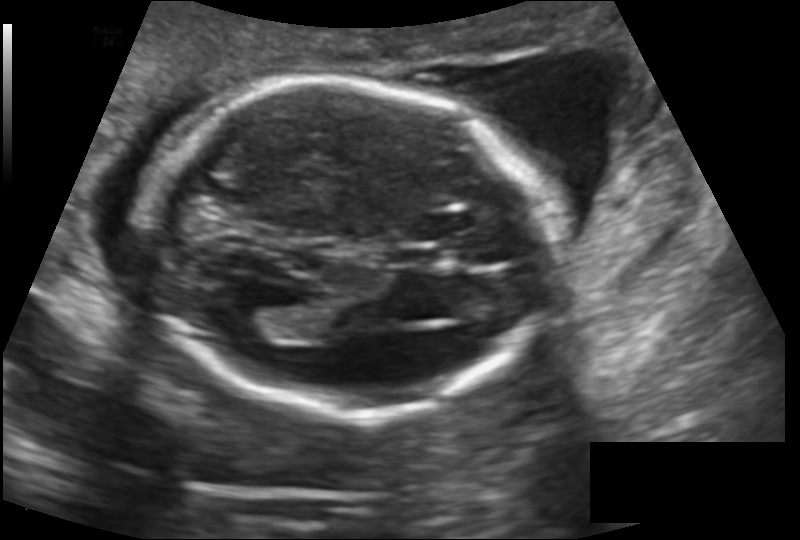
Measure the fetal head circumference shown in this ultrasound image. Image width: 116.4 mm.

Head circumference: 175.0 mm.